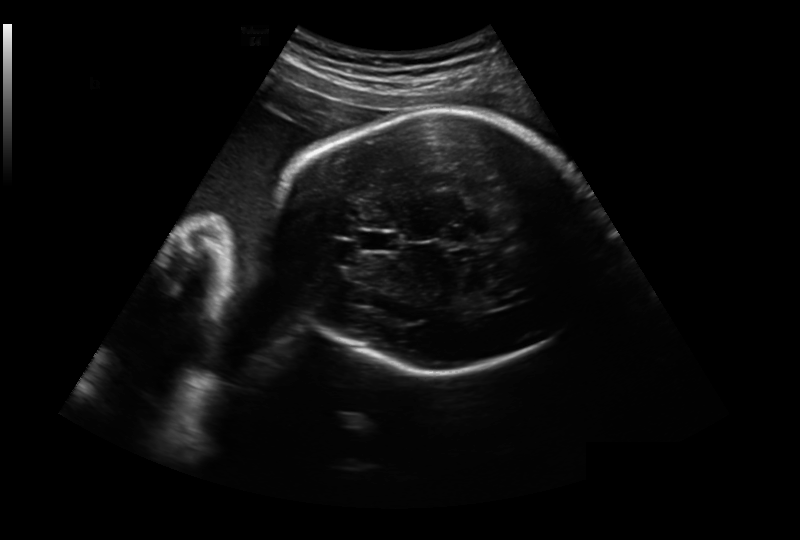
Fetal head ultrasound. Image width: 224.7 mm. Locate the fetal head.

Head: [274,110,602,373]